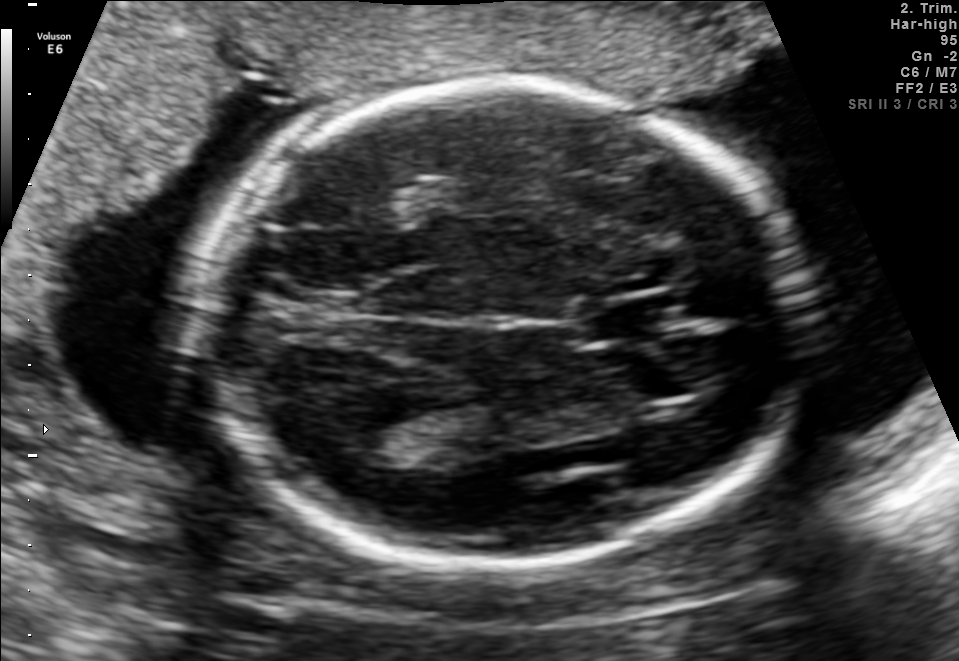
Fetal brain, trans-thalamic plane. Give [x1,y1,x2,y2] bounding boxes for each visible structure among: fetal head, CSP, LV.

Head: [200,83,789,560]
CSP: [583,291,675,344]
Lateral ventricle: [319,410,442,473]